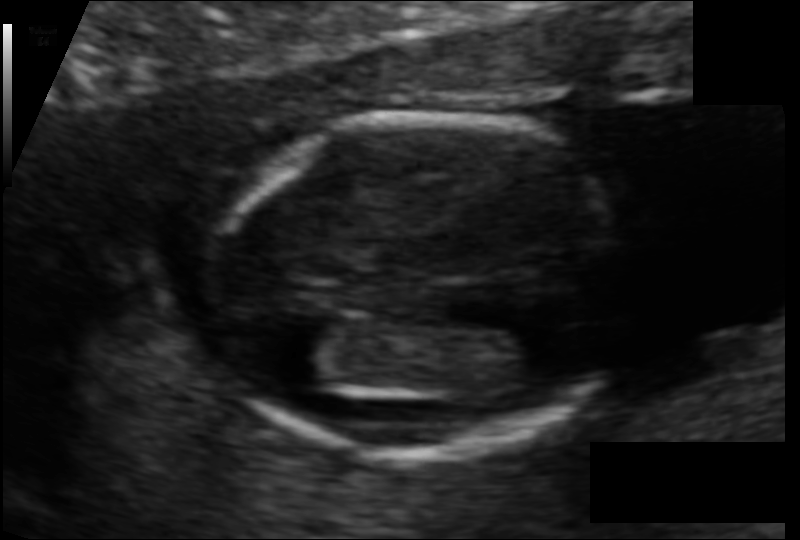
Fetal head ultrasound. Image width: 65.5 mm. Where is the fetal head?

Head bounding box: [210,110,630,457]